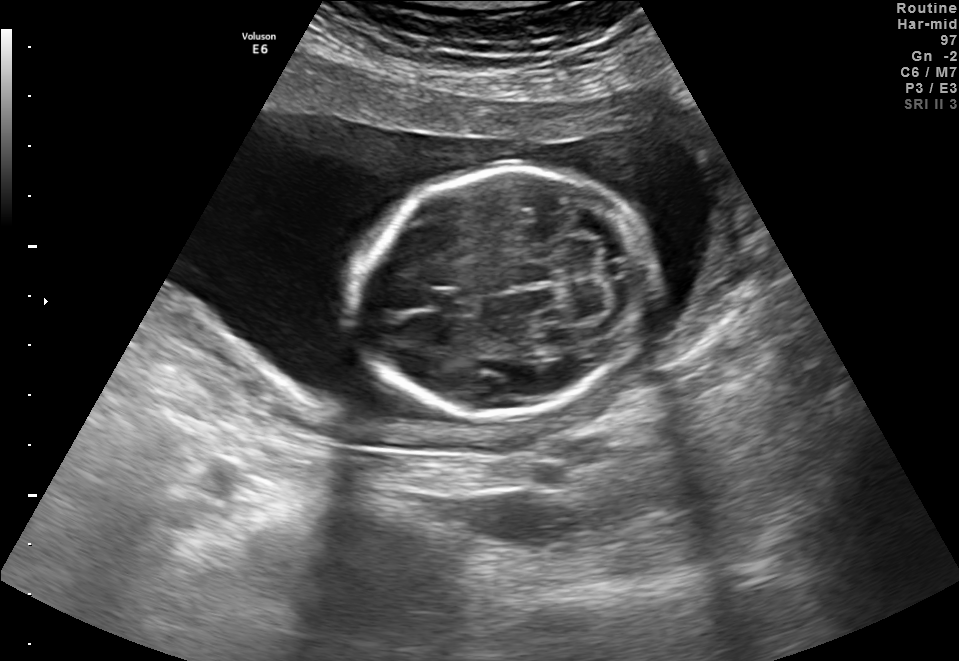
In this fetal brain, trans-cerebellum plane, give bounding boxes for the head outline, cavum septum pellucidum (CSP), and lateral ventricle (LV), where visible.

Head: [351,169,654,416]
CSP: [431,287,477,316]